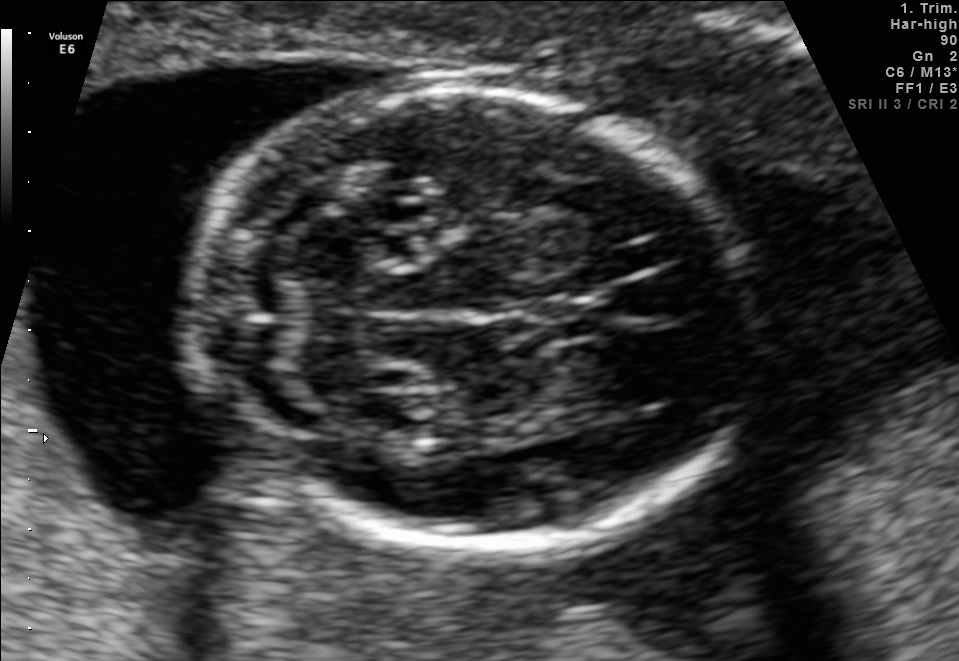
Fetal brain, trans-cerebellum plane. Give [x1,y1,x2,y2] bounding boxes for each visible structure among: fetal head, CSP, LV.

Head: [187,90,758,549]